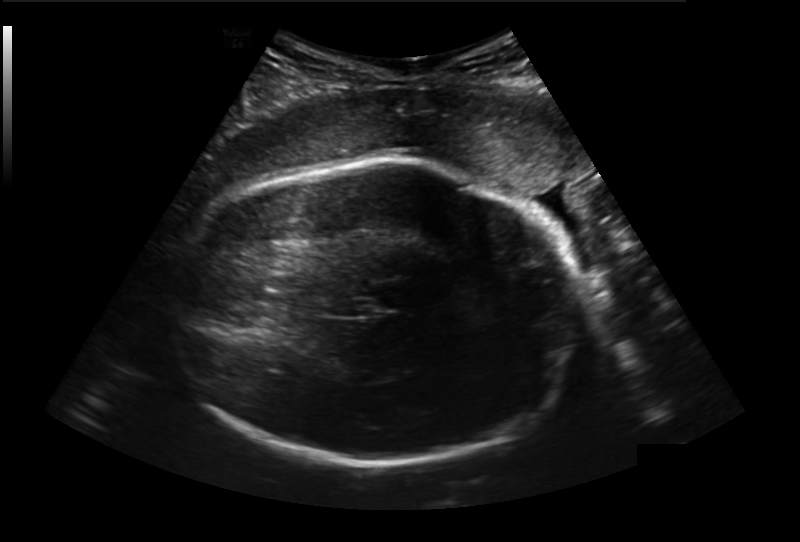
Fetal head ultrasound. Image width: 188.7 mm. Locate the fetal head and, if visible, the cavum septum pellucidum (CSP) and lateral ventricle (LV). Give bounding boxes as [x1,y1,x2,y2].

Head: [165,158,581,464]